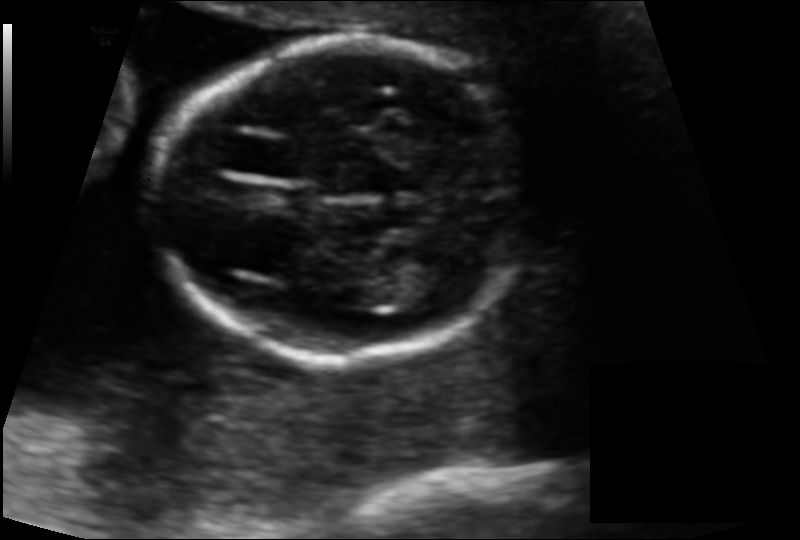
What is the fetal head circumference? Image width is 92.0 mm.

131.2 mm